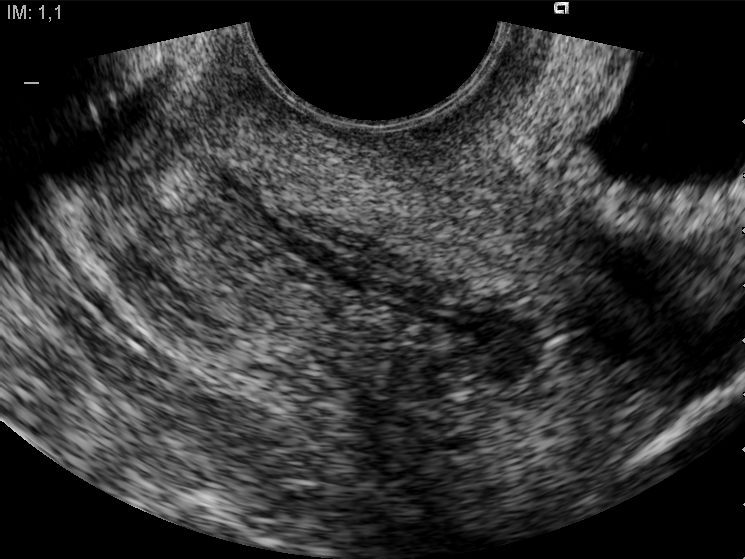
Which standard ultrasound plane is shown: fetal abdomen, fetal brain, fetal femur, fetal thorax, maternal cervix, or other? If it's fetal brain and one of the three standard brain planes (trans-thalamic, trans-cerebellum, trans-ventricular), name which.

Maternal cervix